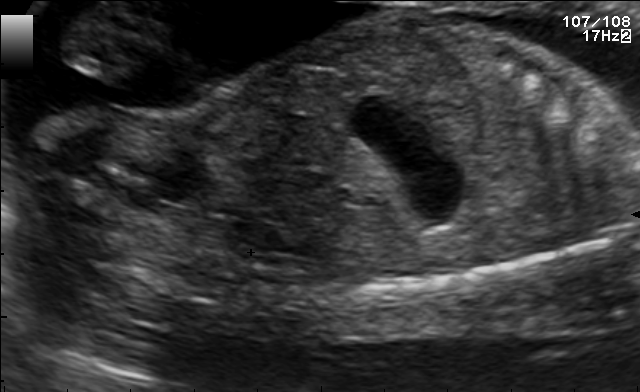
Identify the standard plane in this ultrasound image: fetal abdomen, fetal brain, fetal femur, fetal thorax, maternal cervix, or other. If it's fetal brain and one of the three standard brain planes (trans-thalamic, trans-cerebellum, trans-ventricular), name which.

Other